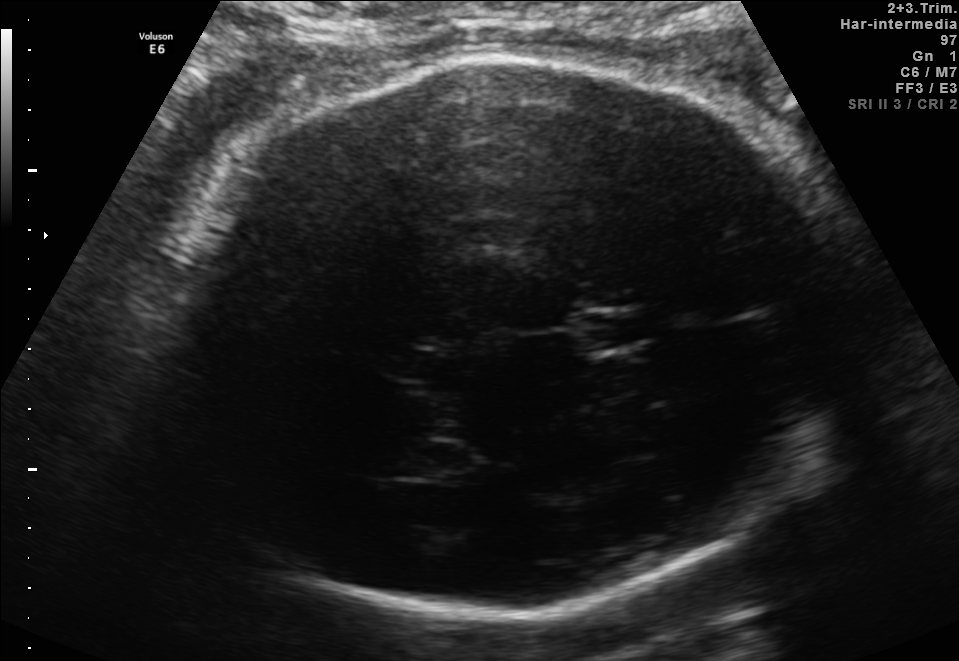
In this fetal brain, trans-thalamic plane, give the bounding box of the lateral ventricle.

[380,442,465,479]